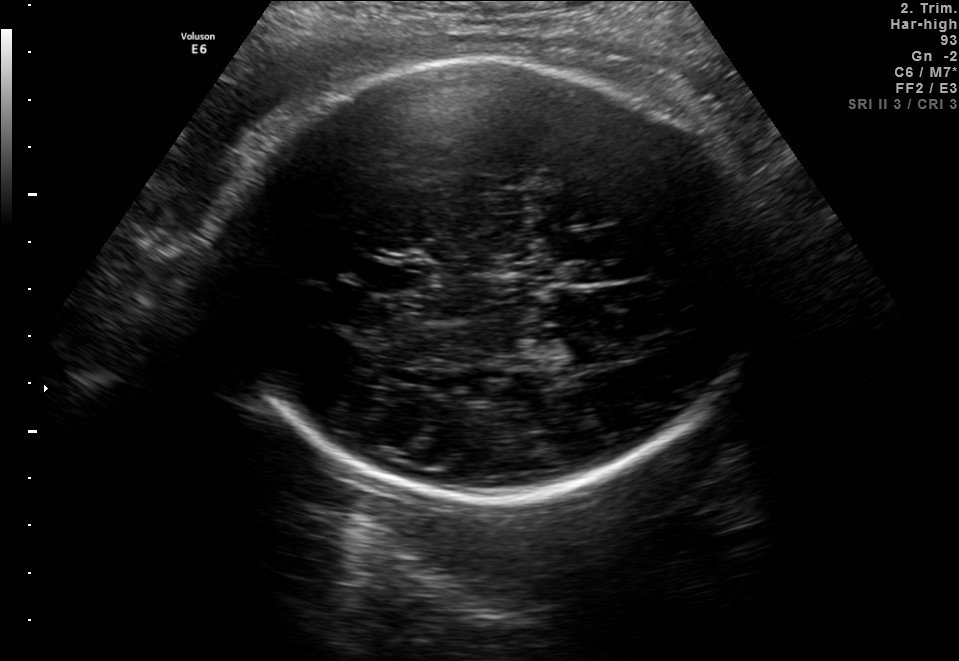
Fetal brain, trans-thalamic plane. Where is the fetal head?

Head bounding box: [215,58,758,491]